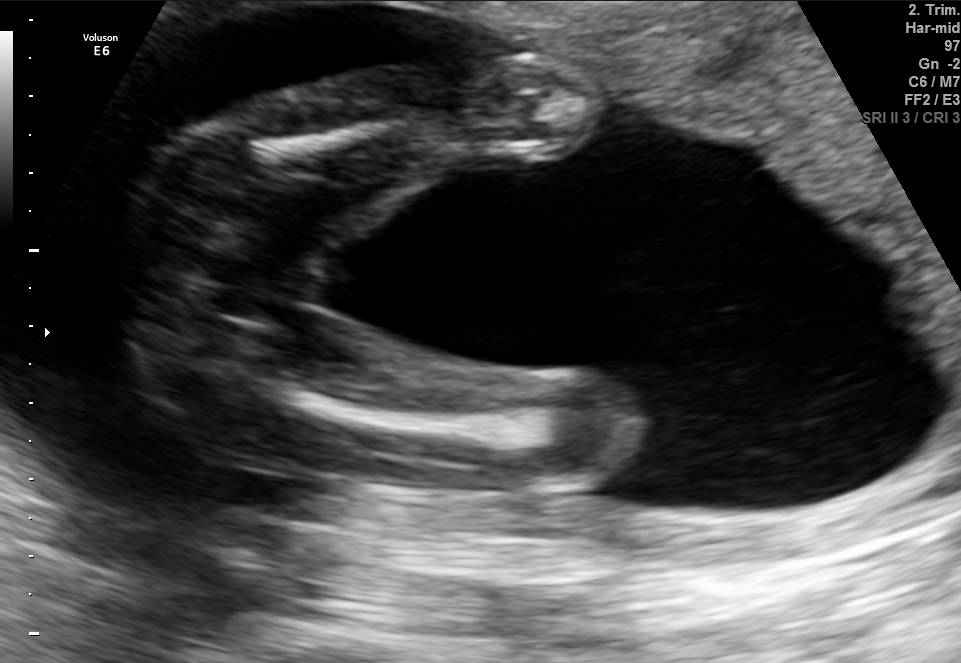
Identify the standard plane in this ultrasound image: fetal abdomen, fetal brain, fetal femur, fetal thorax, maternal cervix, or other. If it's fetal brain and one of the three standard brain planes (trans-thalamic, trans-cerebellum, trans-ventricular), name which.

Fetal femur